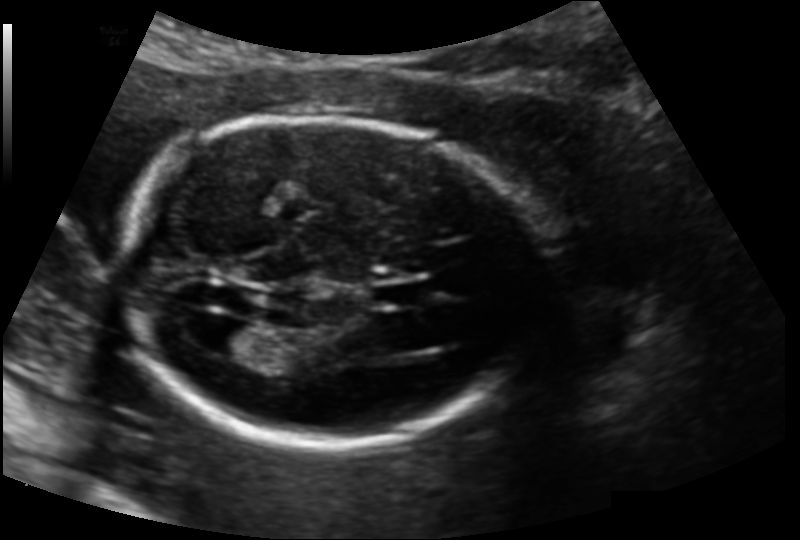
Estimate the fetal head circumference from this 2D ultrasound. Image width: 111.6 mm.

Head circumference: 177.8 mm.